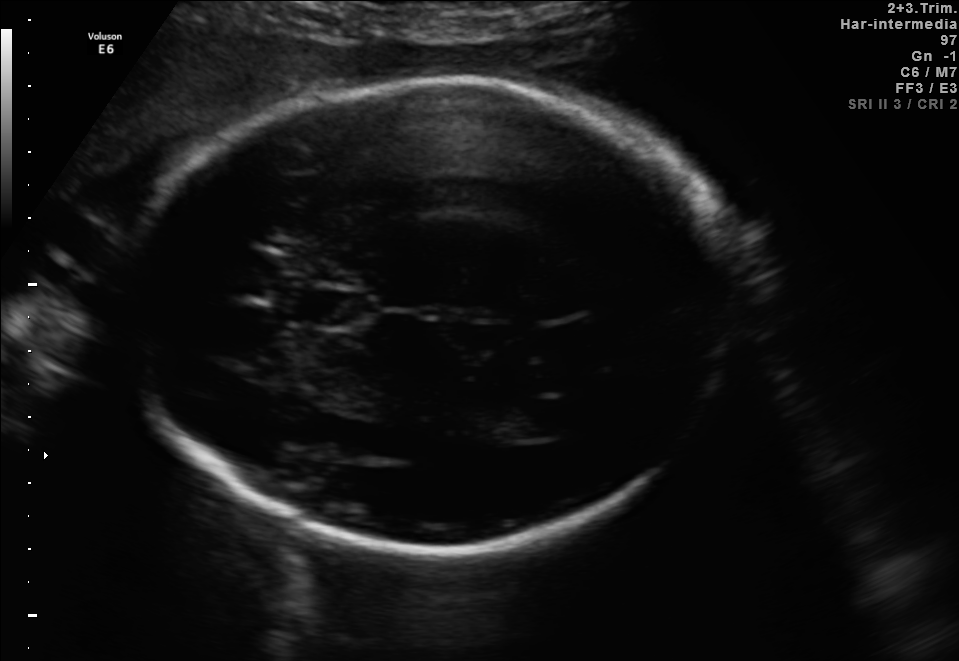
Fetal brain, trans-thalamic plane. Where is the cavum septum pellucidum?

CSP bounding box: [312,290,369,327]